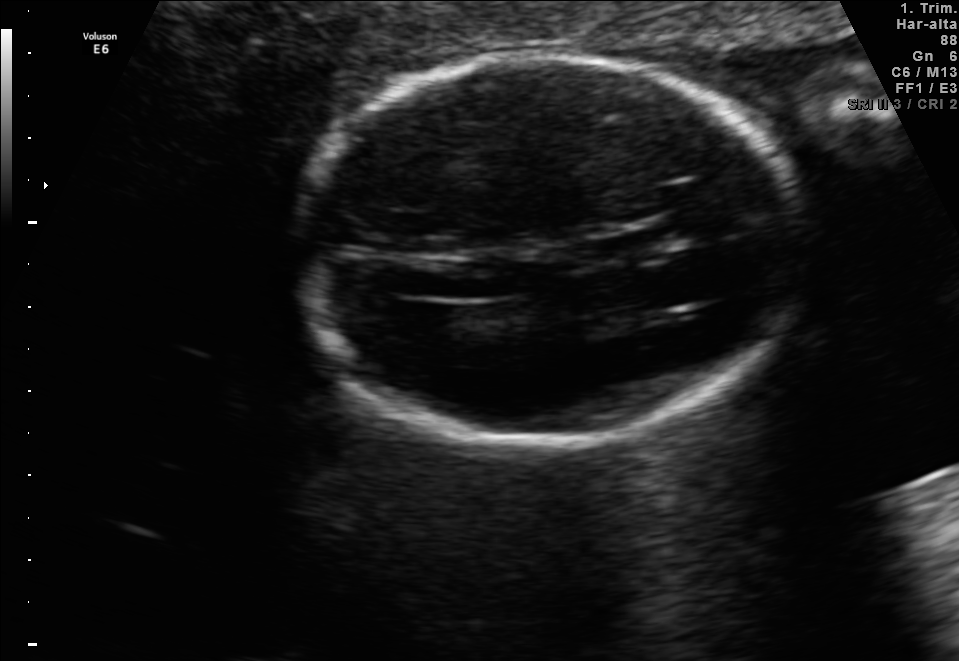
Fetal brain, trans-thalamic plane. Locate the fetal head and, if visible, the cavum septum pellucidum (CSP) and lateral ventricle (LV). Give bounding boxes as [x1,y1,x2,y2].

Head: [297,58,804,443]